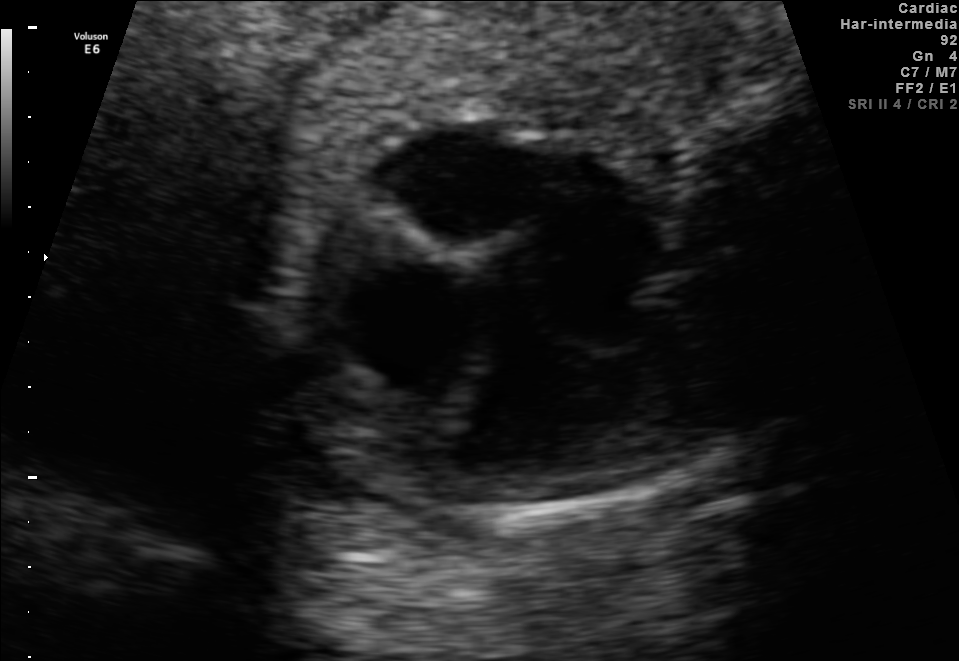
Which standard ultrasound plane is shown: fetal abdomen, fetal brain, fetal femur, fetal thorax, maternal cervix, or other? If it's fetal brain and one of the three standard brain planes (trans-thalamic, trans-cerebellum, trans-ventricular), name which.

Fetal thorax